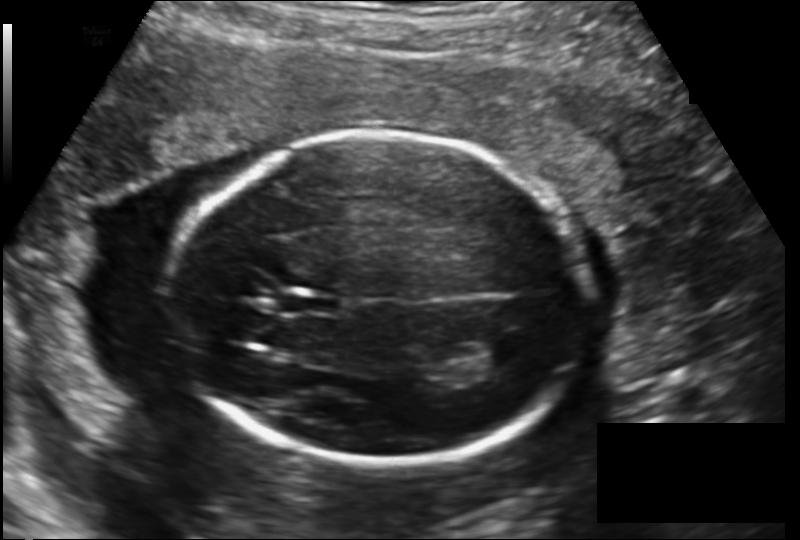
Fetal head ultrasound. Image width: 130.6 mm. Where is the lateral ventricle?

Lateral ventricle bounding box: [475,329,529,371]